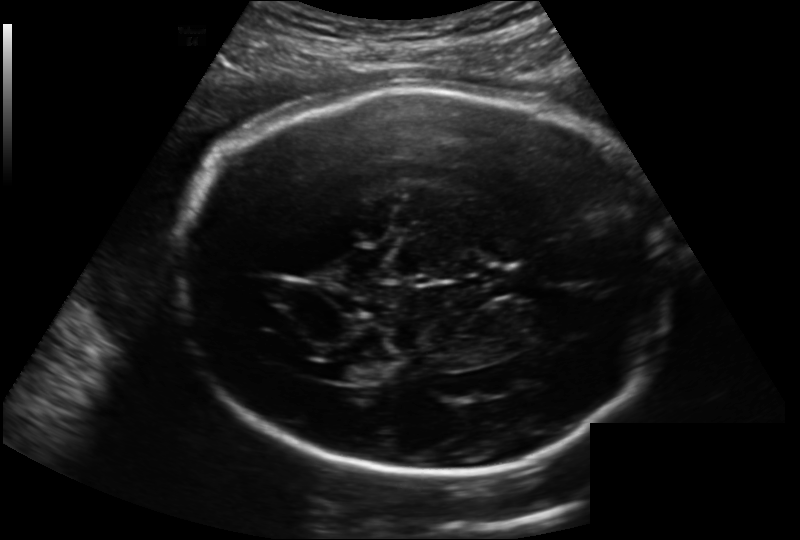
Estimate the fetal head circumference from this 2D ultrasound.

Head circumference: 284.7 mm (image width 161.8 mm).